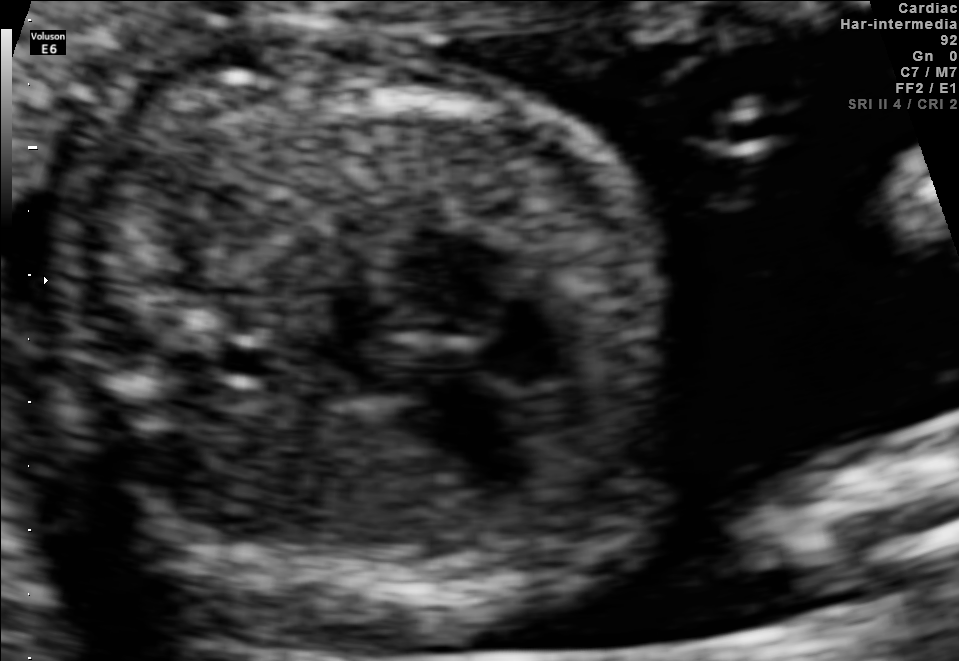
This is a 2D ultrasound frame. Does it show fetal abdomen, fetal brain, fetal femur, fetal thorax, maternal cervix, or other? If it's fetal brain and one of the three standard brain planes (trans-thalamic, trans-cerebellum, trans-ventricular), name which.

Fetal thorax